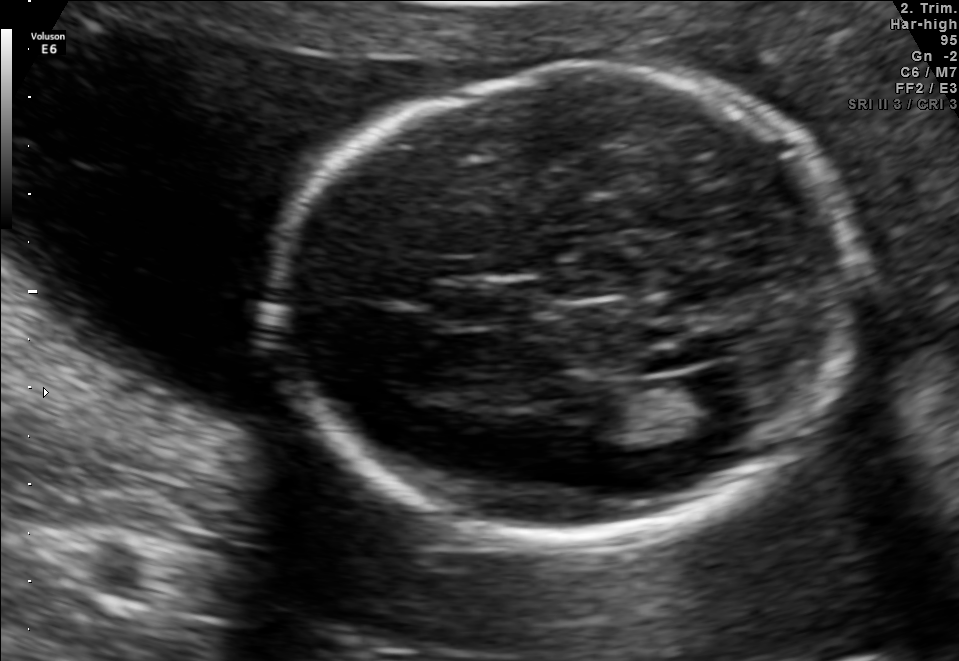
In this fetal brain, trans-ventricular plane, give the bounding box of the lateral ventricle.

[672,361,764,432]